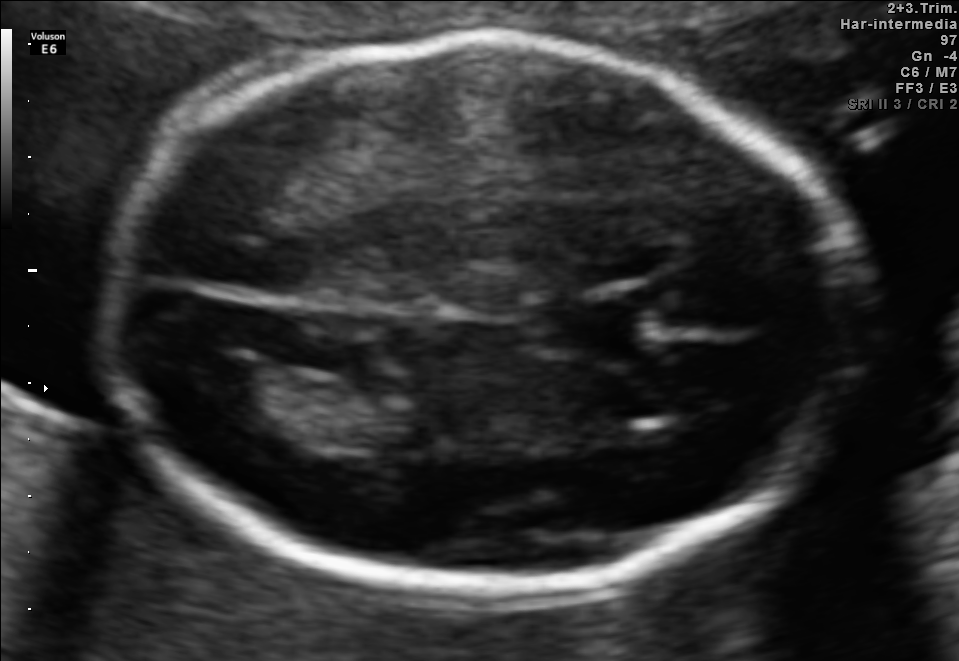
Fetal brain, trans-ventricular plane. Locate the cavum septum pellucidum.

CSP: [523,298,649,351]